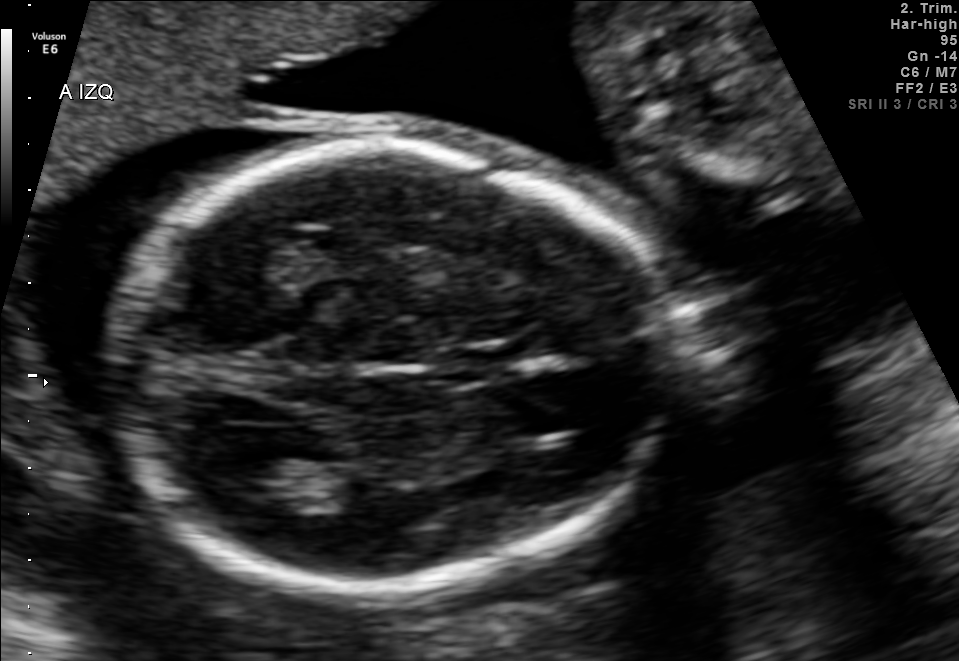
Fetal brain, trans-thalamic plane. Locate the cavum septum pellucidum.

CSP: [452,343,529,385]